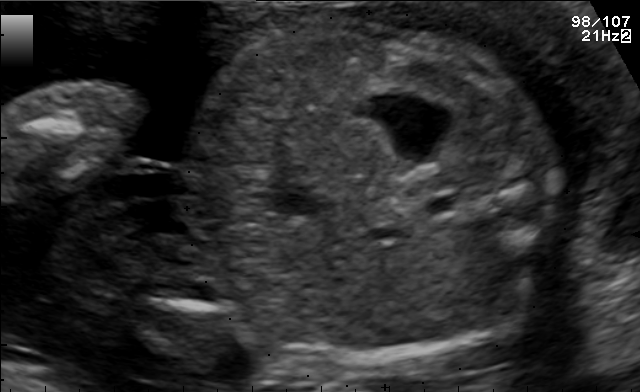
Classify this ultrasound image as one of these — fetal abdomen, fetal brain, fetal femur, fetal thorax, maternal cervix, or other. If it's fetal brain and one of the three standard brain planes (trans-thalamic, trans-cerebellum, trans-ventricular), name which.

Other